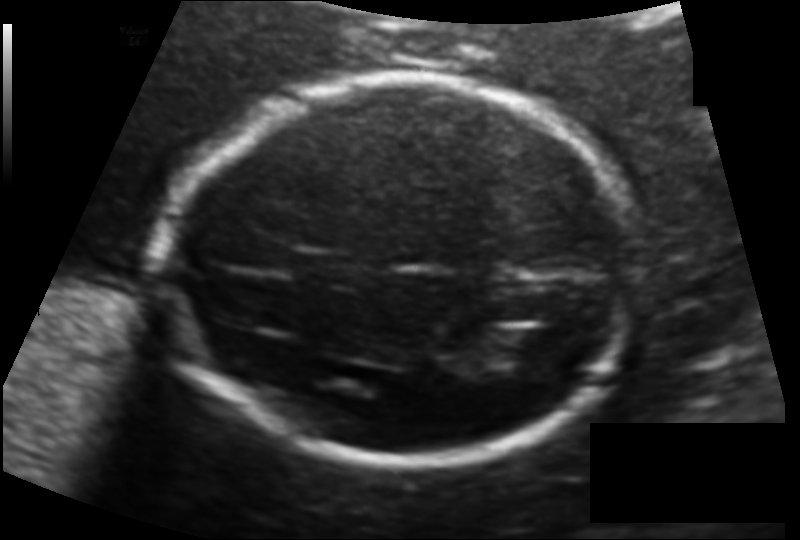
Fetal head ultrasound. Image width: 98.0 mm. Locate the cavum septum pellucidum.

CSP: [293,245,365,290]